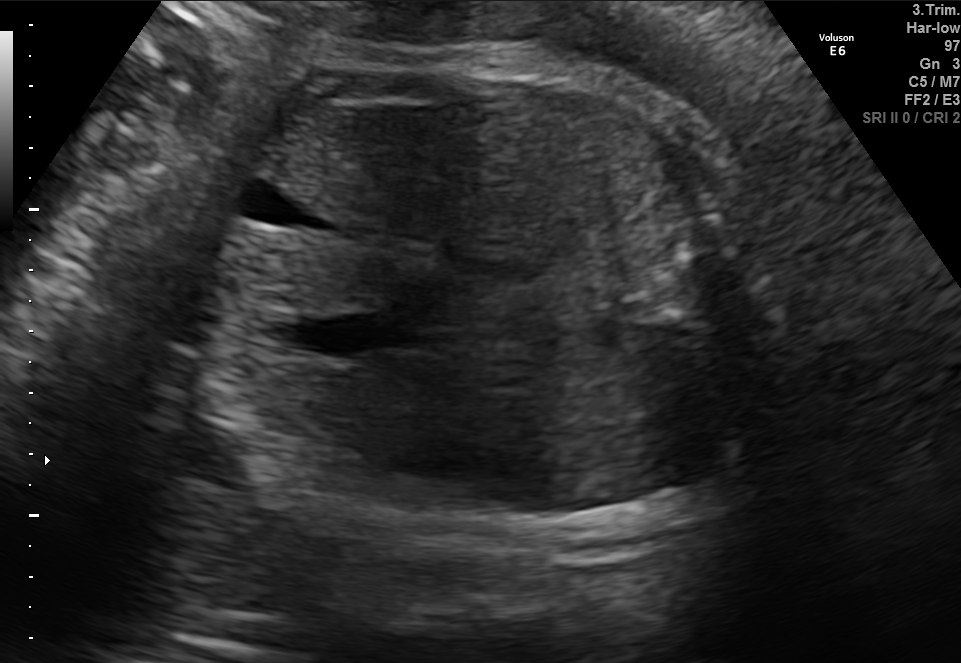
Identify the standard plane in this ultrasound image: fetal abdomen, fetal brain, fetal femur, fetal thorax, maternal cervix, or other. If it's fetal brain and one of the three standard brain planes (trans-thalamic, trans-cerebellum, trans-ventricular), name which.

Fetal abdomen